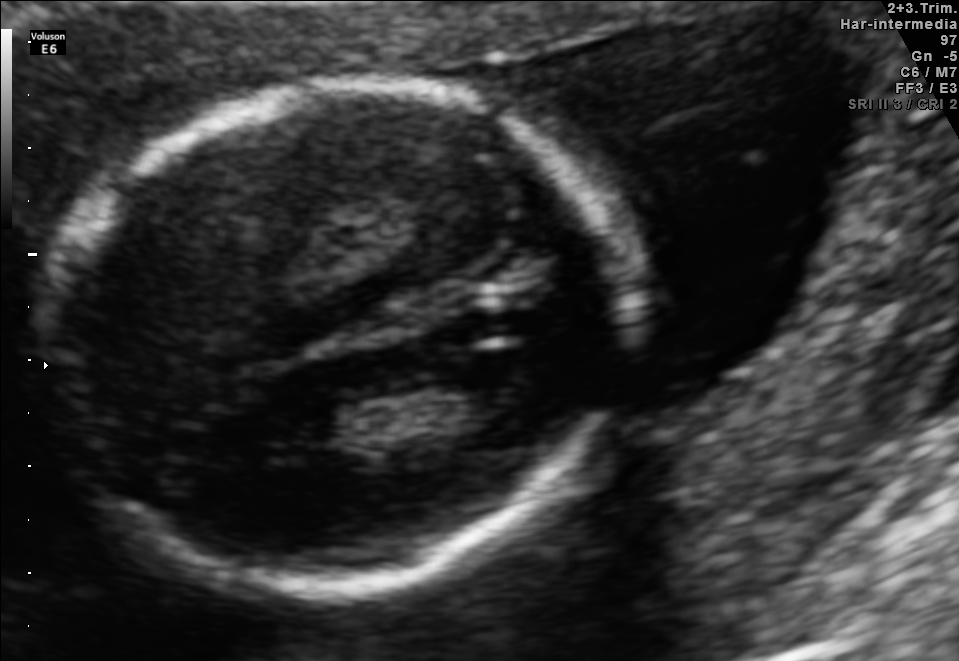
Fetal brain, trans-thalamic plane. Where is the fetal head?

Head bounding box: [43,77,624,594]